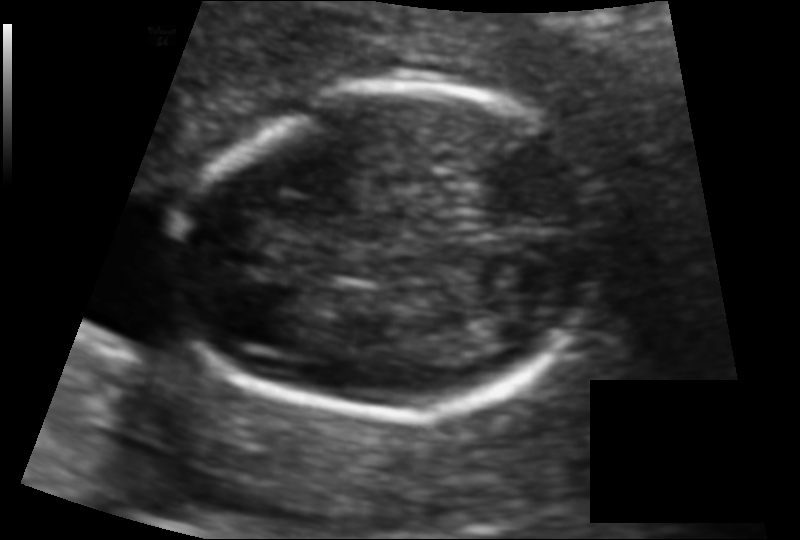
Measure the fetal head circumference shown in this ultrasound image. Image width: 76.2 mm.

Head circumference: 119.8 mm.